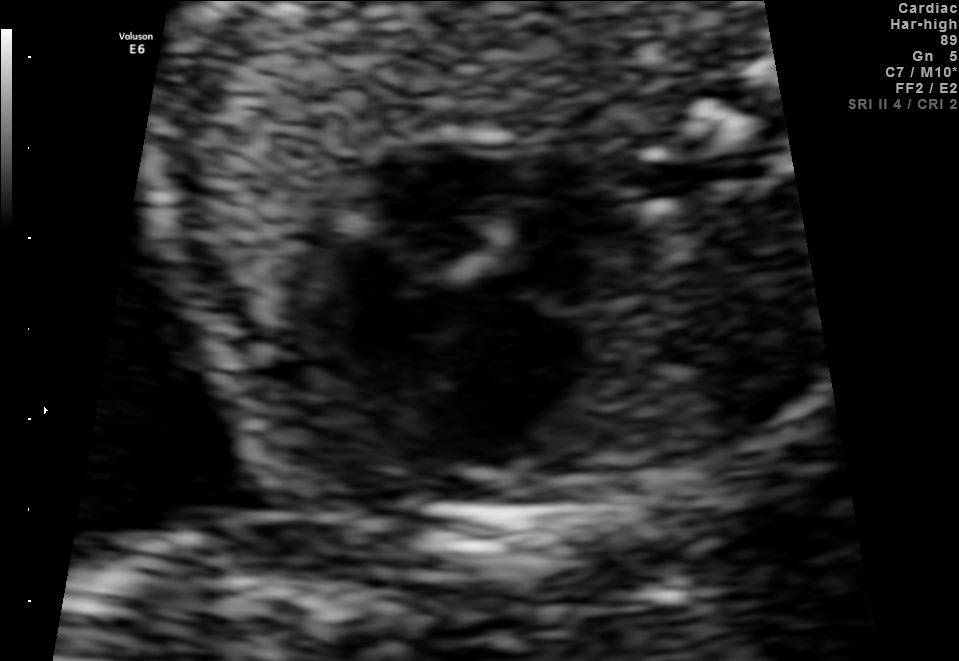
Which standard ultrasound plane is shown: fetal abdomen, fetal brain, fetal femur, fetal thorax, maternal cervix, or other? If it's fetal brain and one of the three standard brain planes (trans-thalamic, trans-cerebellum, trans-ventricular), name which.

Fetal thorax